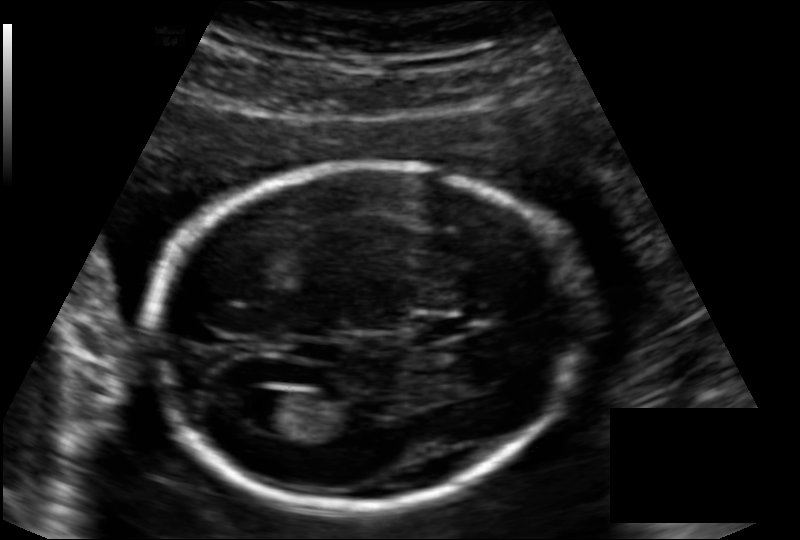
Fetal head ultrasound. Image width: 108.5 mm. Where is the fetal head?

Head bounding box: [148,162,578,504]